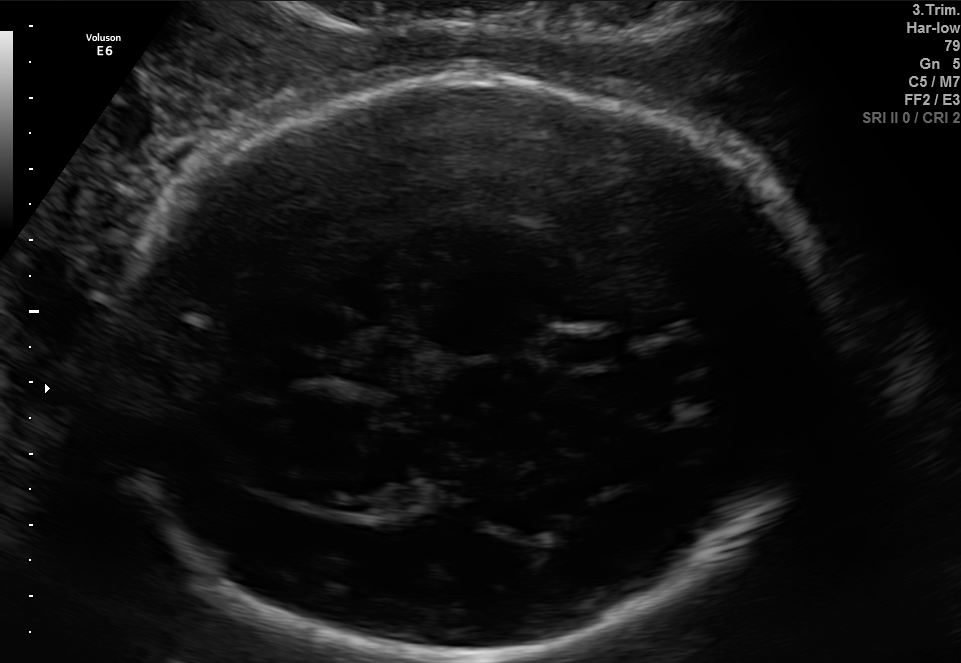
Fetal brain, trans-thalamic plane. Locate the fetal head.

Head: [99,69,838,660]